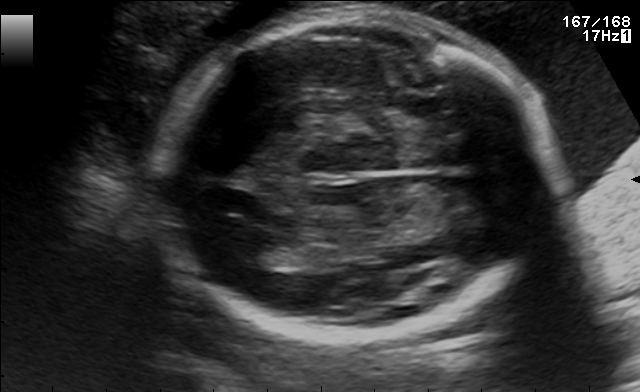
In this fetal brain, trans-ventricular plane, give the bounding box of the fetal head.

[151,4,565,345]